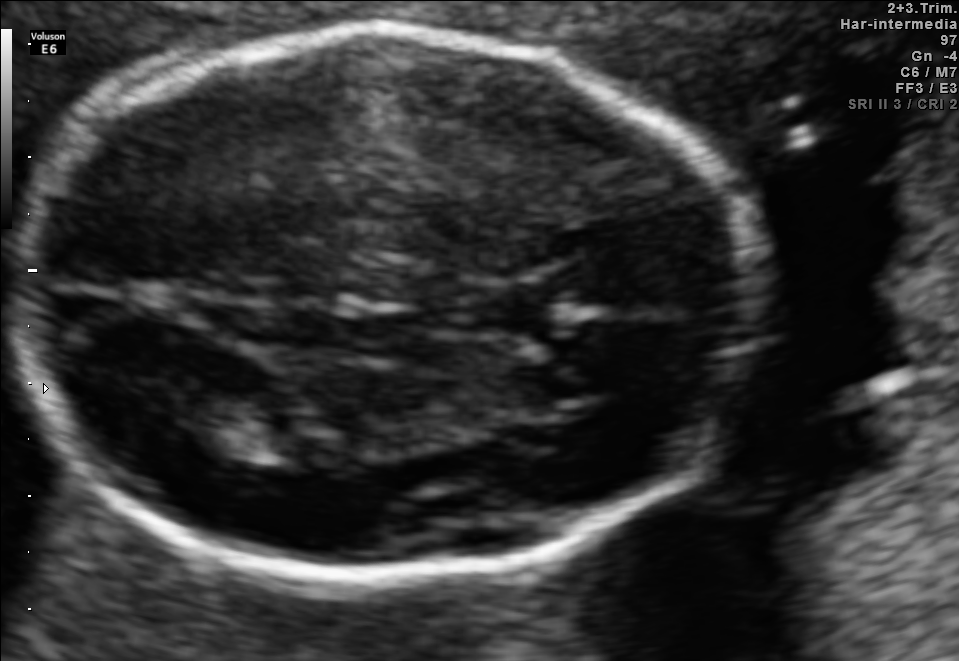
Fetal brain, trans-thalamic plane. Where is the lateral ventricle?

Lateral ventricle bounding box: [148,372,260,460]